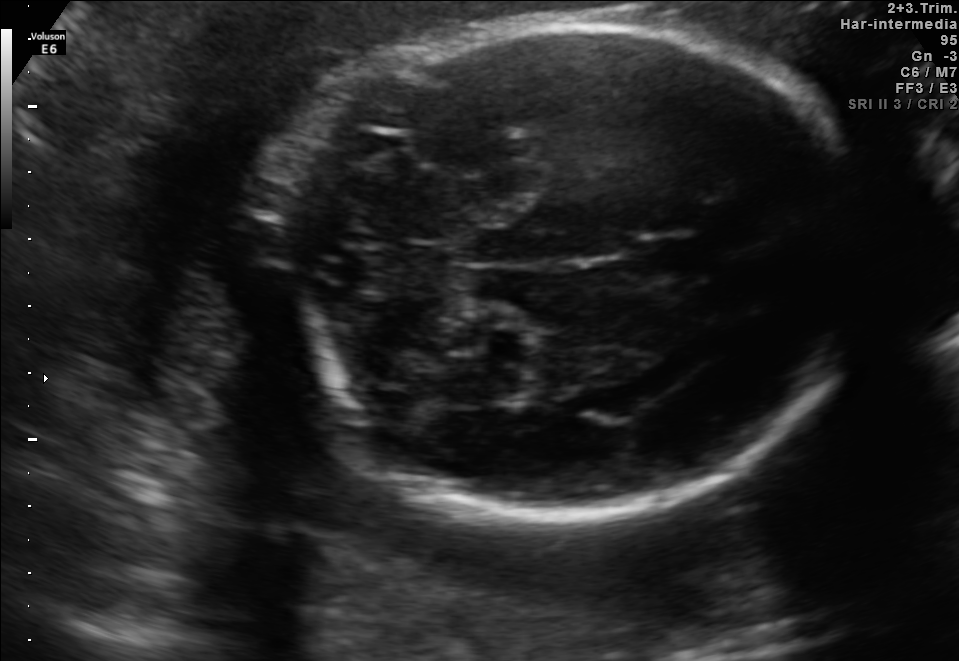
In this fetal brain, trans-cerebellum plane, give bounding boxes for the head outline, cavum septum pellucidum (CSP), and lateral ventricle (LV), where visible.

Head: [252,23,867,522]
CSP: [631,227,709,285]